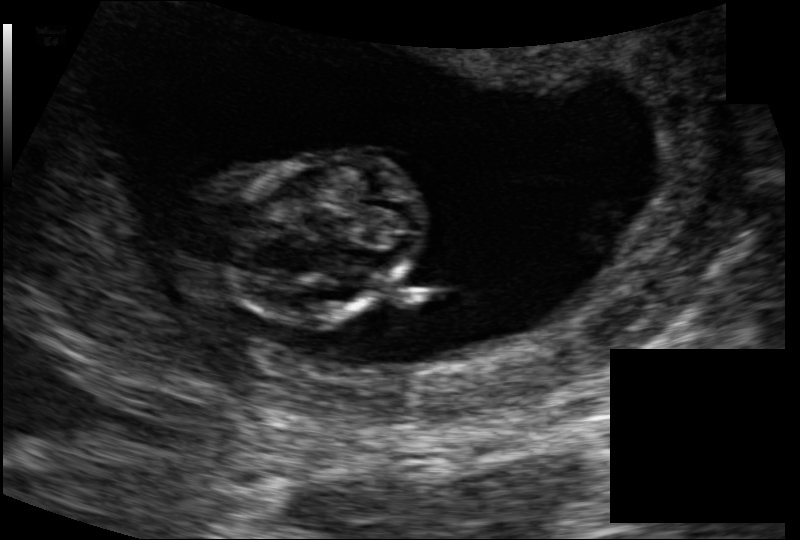
Fetal head ultrasound. Image width: 92.7 mm. Locate the fetal head.

Head: [221,148,425,325]